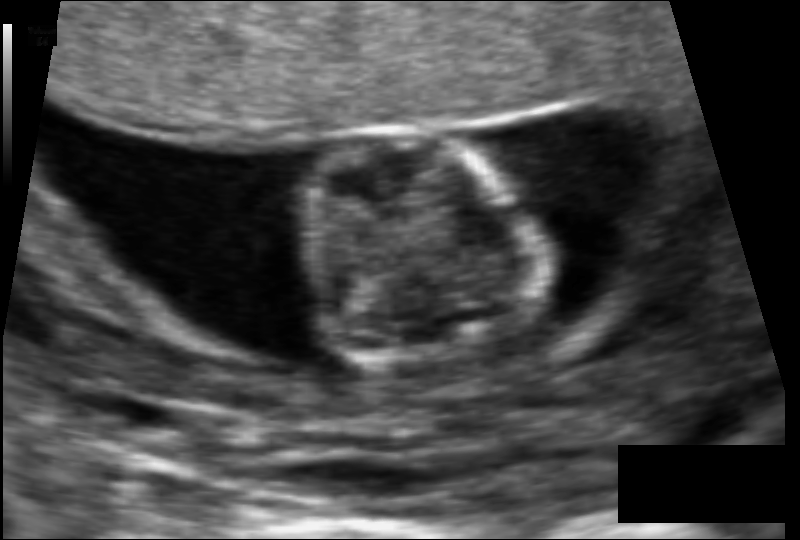
What is the fetal head circumference? Image width is 63.1 mm.

63.3 mm